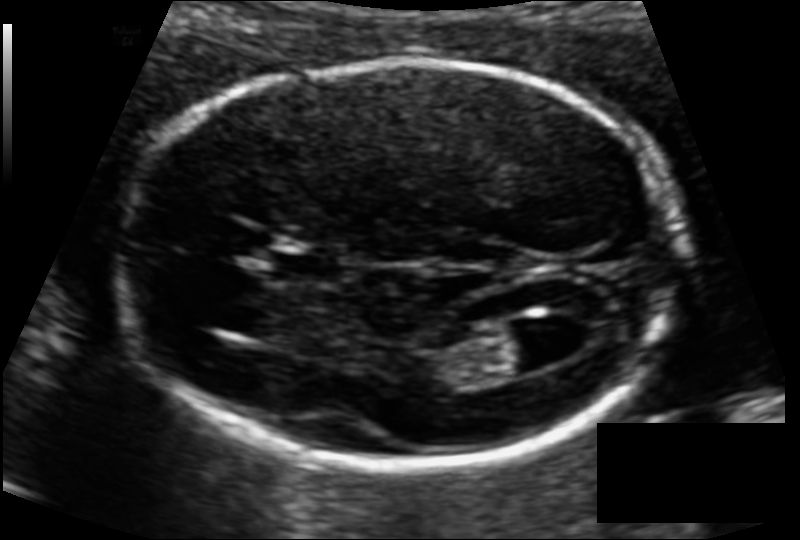
Estimate the fetal head circumference from this 2D ultrasound.

Head circumference: 163.4 mm (image width 83.4 mm).